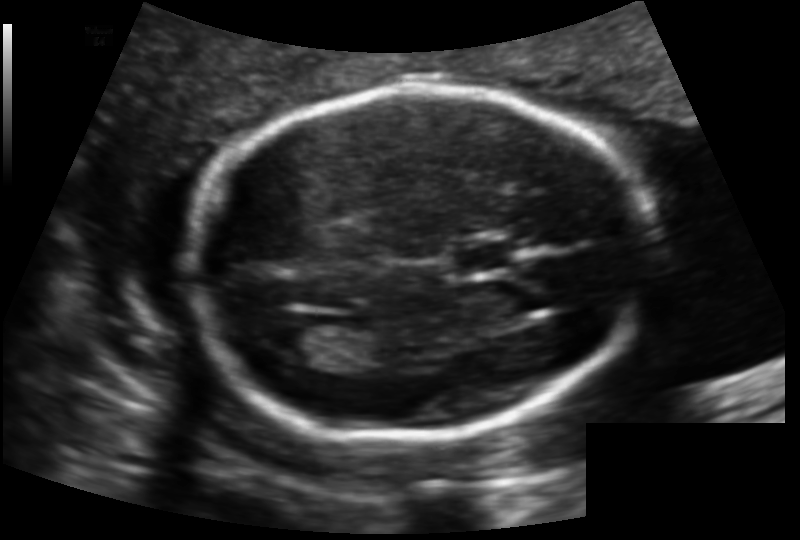
Fetal head ultrasound. Image width: 103.4 mm. Locate the lateral ventricle.

Lateral ventricle: [267,319,333,368]